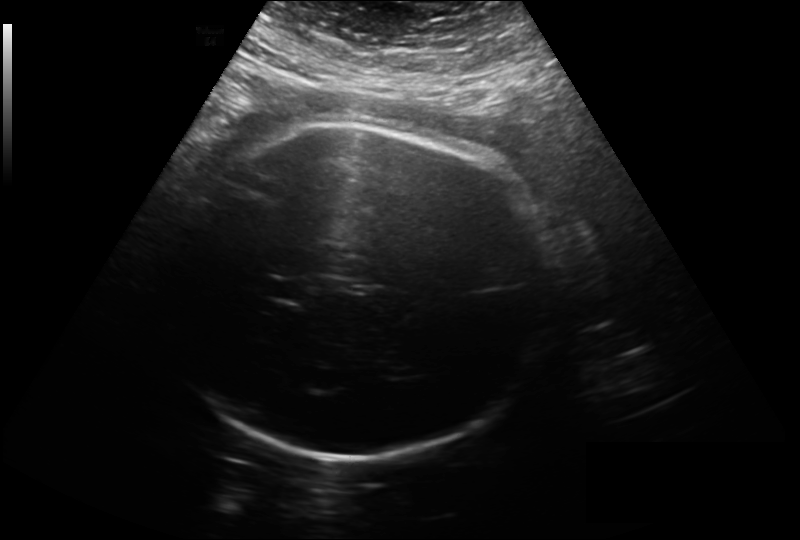
Fetal head ultrasound. Image width: 208.8 mm. Give [x1,y1,x2,y2] bounding boxes for each visible structure among: fetal head, CSP, LV.

Head: [167,123,546,460]
CSP: [262,274,308,305]